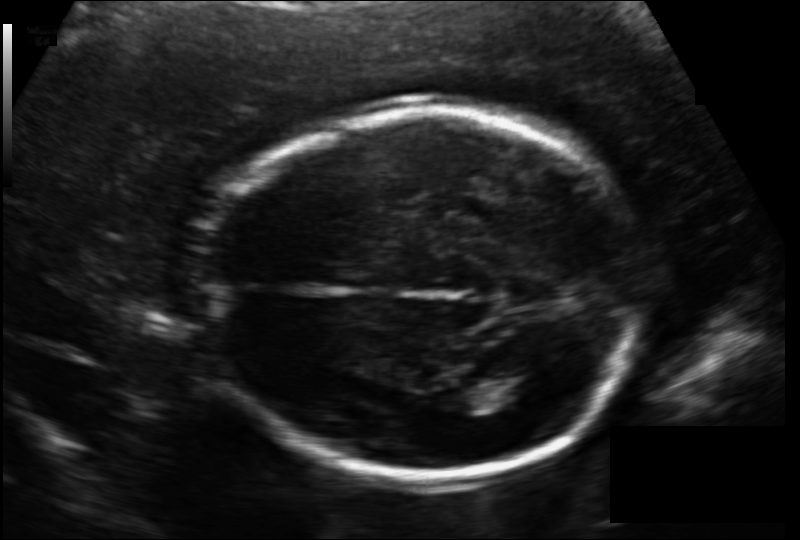
In this fetal head ultrasound, give the bounding box of the fetal head. Image width: 106.6 mm.

[203,107,644,480]